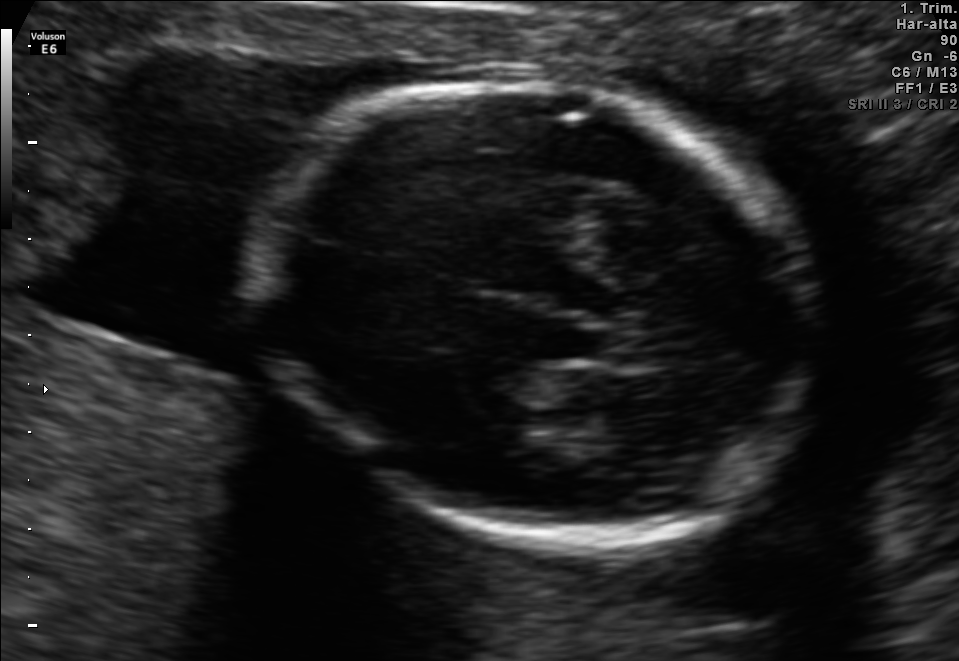
Fetal brain, trans-thalamic plane. Give [x1,y1,x2,y2] bounding boxes for each visible structure among: fetal head, CSP, LV.

Head: [252,79,817,532]